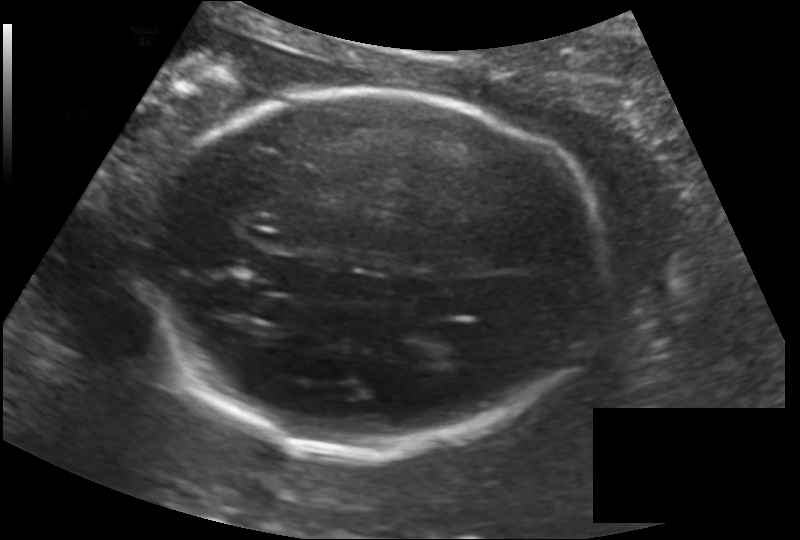
Estimate the fetal head circumference from this 2D ultrasound.

Head circumference: 226.9 mm (image width 136.3 mm).